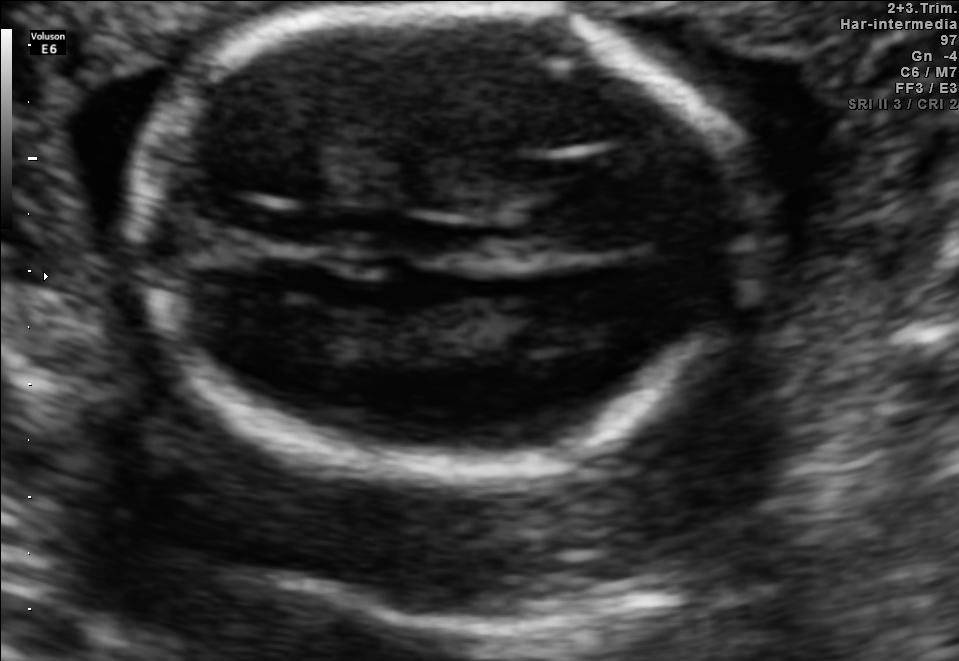
Fetal brain, trans-thalamic plane. Locate the cavum septum pellucidum.

CSP: [251,203,338,247]